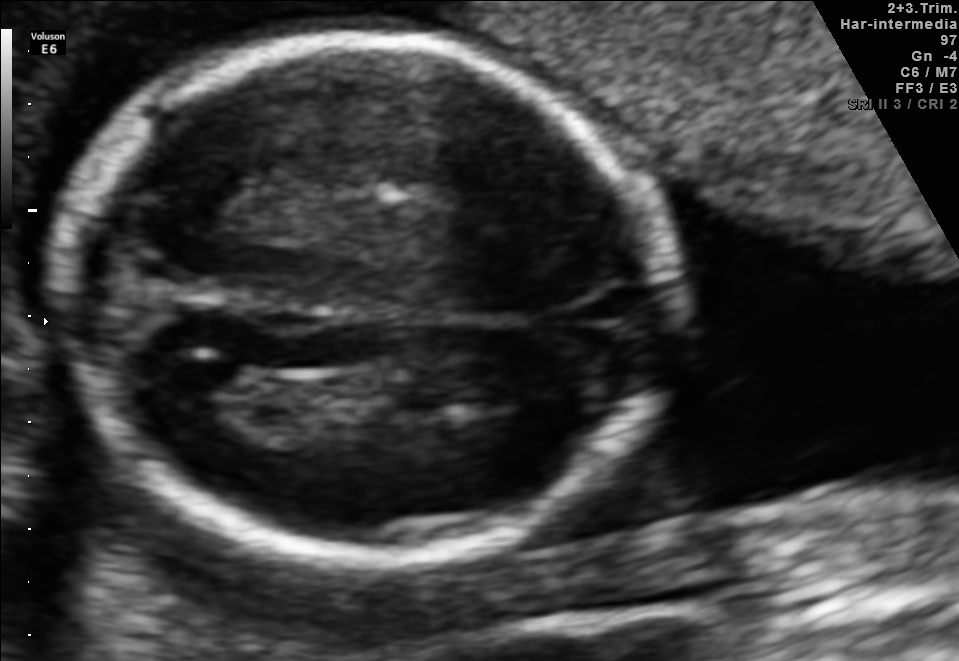
In this fetal brain, trans-thalamic plane, give the bounding box of the lateral ventricle.

[226,379,361,433]